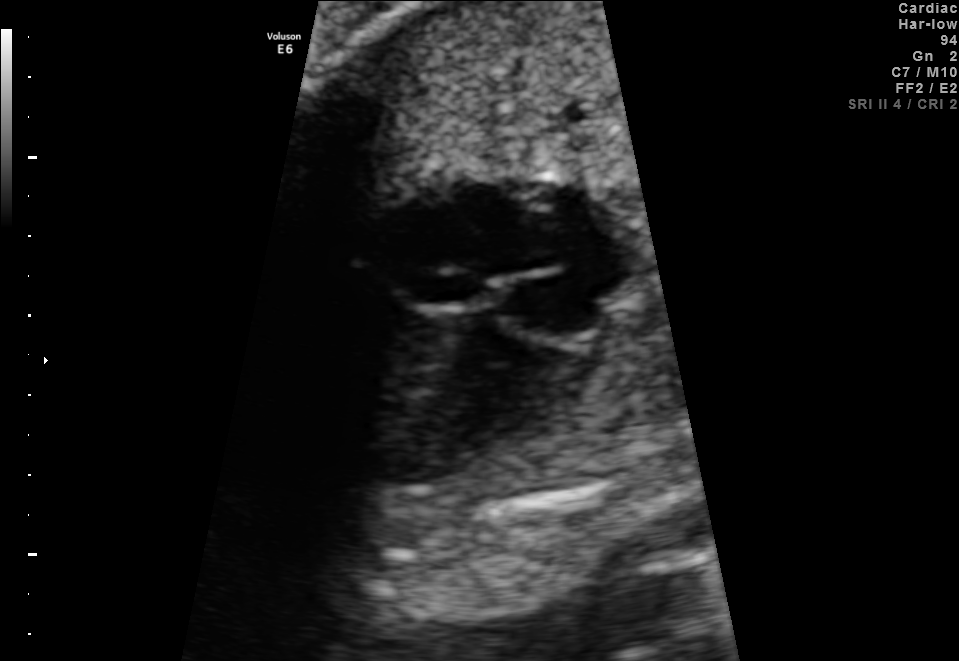
This is a 2D ultrasound frame. Does it show fetal abdomen, fetal brain, fetal femur, fetal thorax, maternal cervix, or other? If it's fetal brain and one of the three standard brain planes (trans-thalamic, trans-cerebellum, trans-ventricular), name which.

Fetal thorax